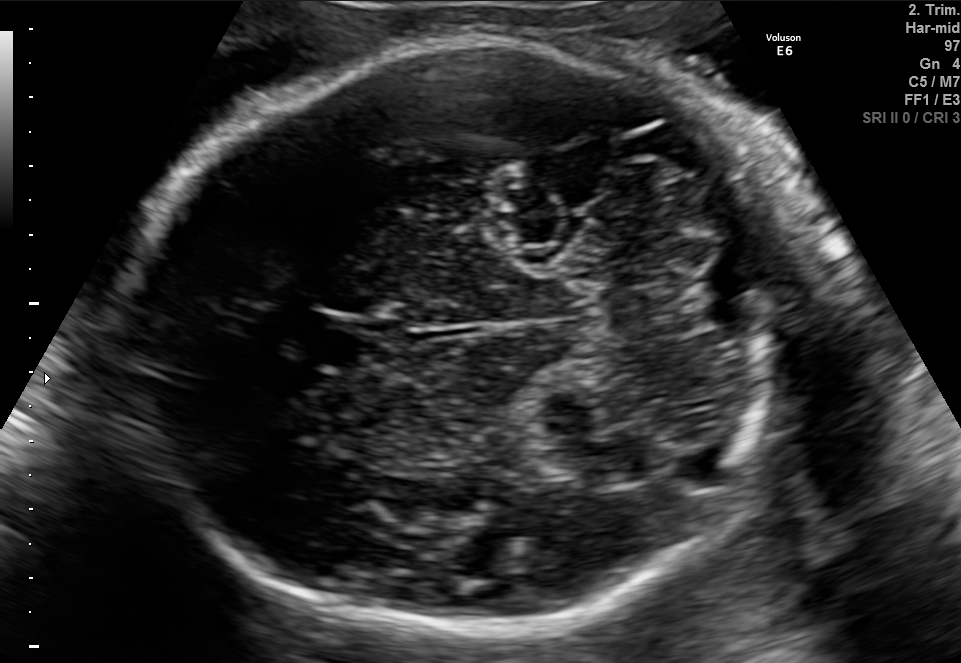
Fetal brain, trans-cerebellum plane. Where is the fetal head?

Head bounding box: [135,43,782,636]